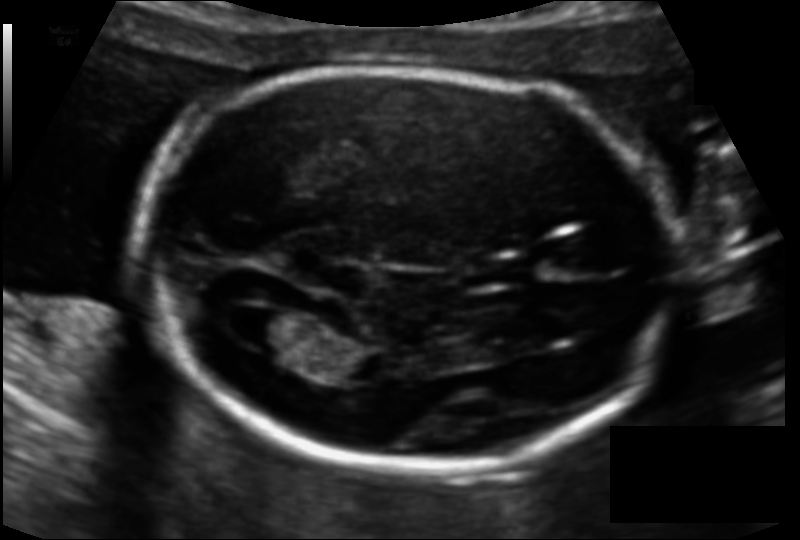
In this fetal head ultrasound, give the bounding box of the fetal head. Image width: 89.1 mm.

[140,66,673,471]